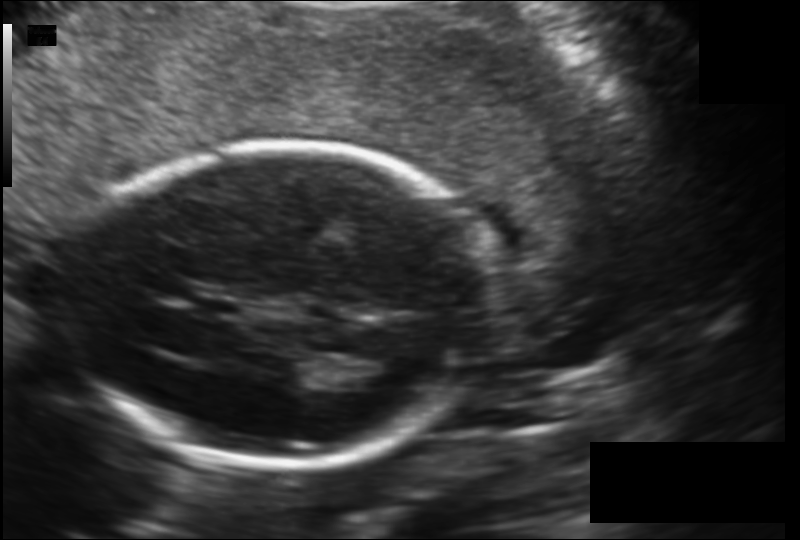
Fetal head ultrasound. Image width: 117.3 mm. Locate the fetal head.

Head: [70,145,493,472]